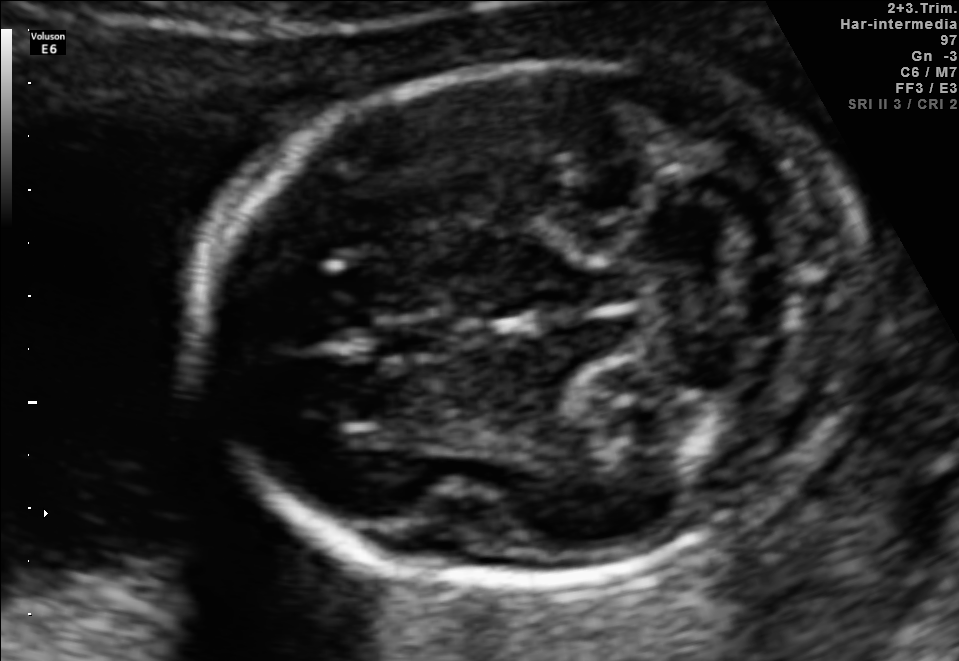
Fetal brain, trans-cerebellum plane. Give [x1,y1,x2,y2] bounding boxes for each visible structure among: fetal head, CSP, LV.

Head: [201,59,868,584]
CSP: [372,310,451,363]